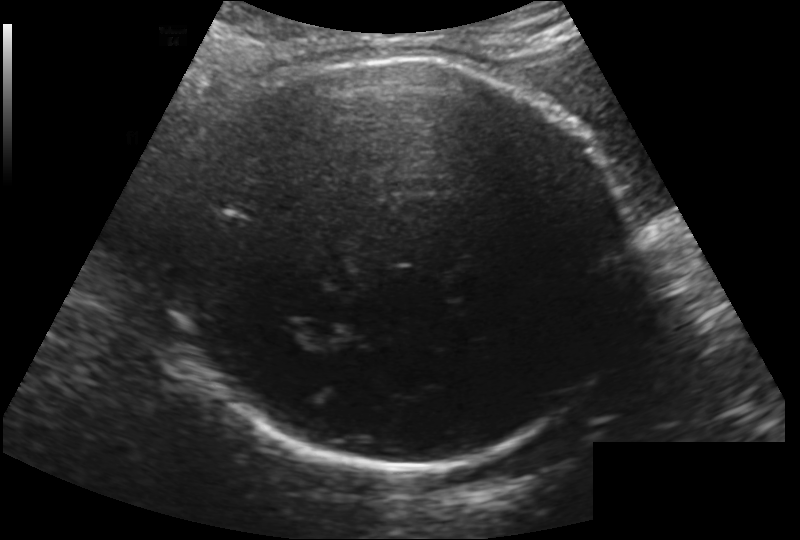
From this fetal ultrasound, estimate the head circumference (image width 160.1 mm).

Head circumference: 284.1 mm.